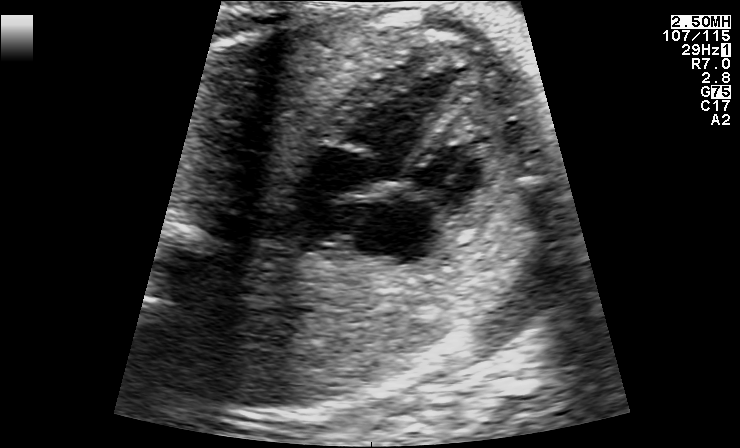
Which standard ultrasound plane is shown: fetal abdomen, fetal brain, fetal femur, fetal thorax, maternal cervix, or other? If it's fetal brain and one of the three standard brain planes (trans-thalamic, trans-cerebellum, trans-ventricular), name which.

Fetal thorax